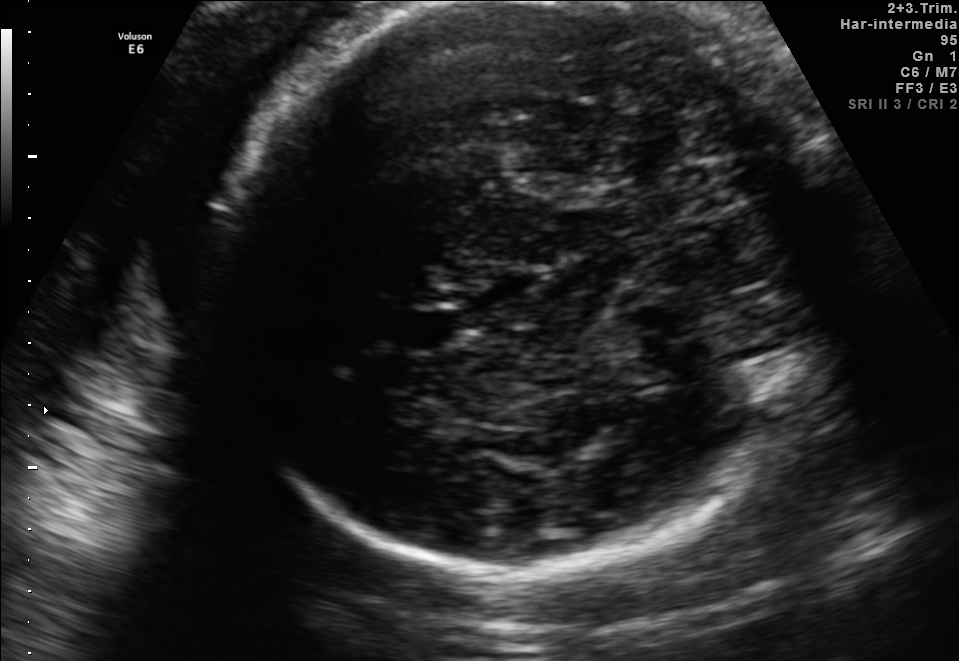
Fetal brain, trans-thalamic plane. Where is the fetal head?

Head bounding box: [214,4,845,561]